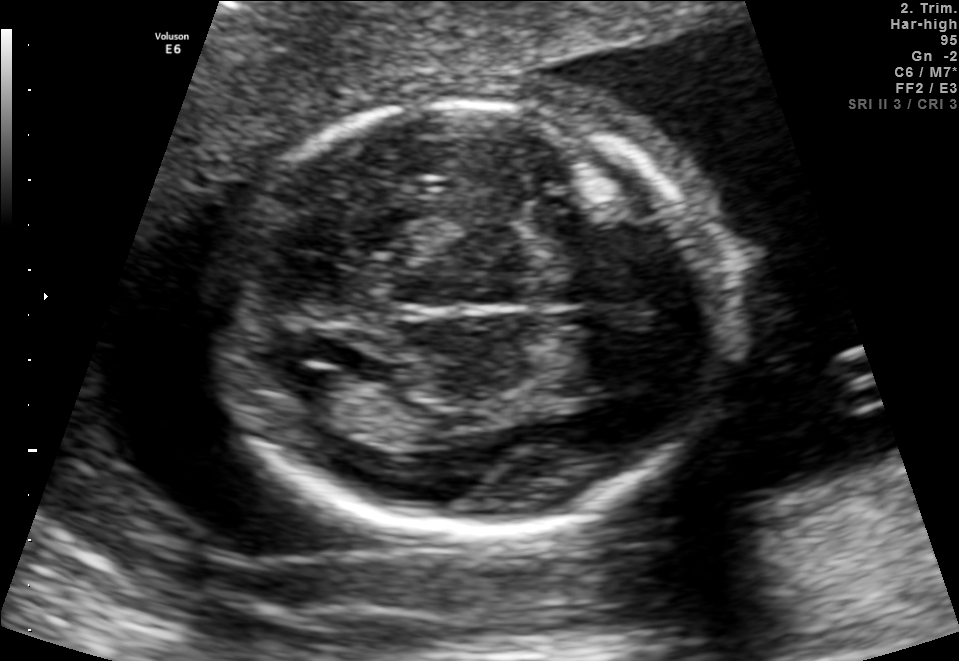
In this fetal brain, trans-ventricular plane, give the bounding box of the fetal head.

[203,92,726,543]